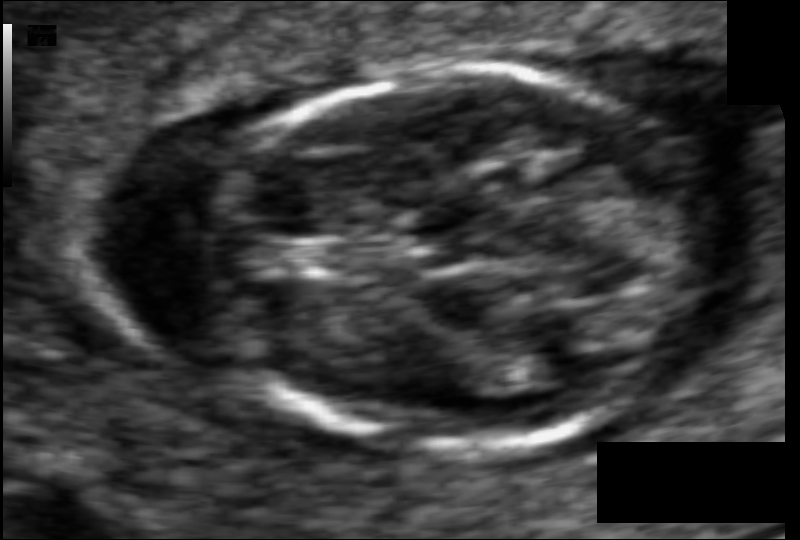
In this fetal head ultrasound, give bounding boxes for the head outline, cavum septum pellucidum (CSP), and lateral ventricle (LV), where visible. Image width: 46.1 mm.

Head: [211,68,711,451]